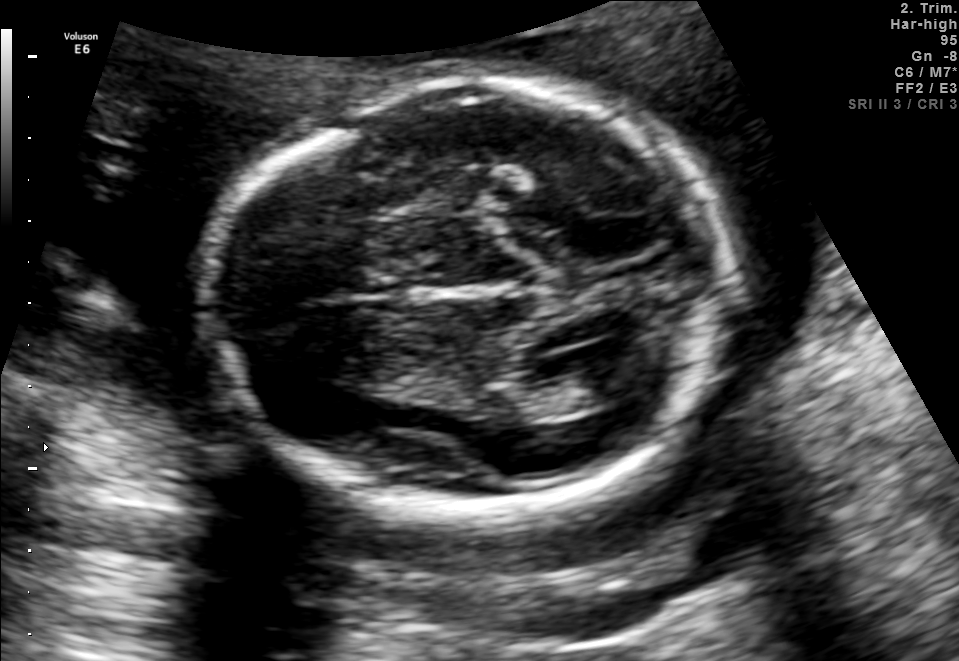
In this fetal brain, trans-ventricular plane, give bounding boxes for the head outline, cavum septum pellucidum (CSP), and lateral ventricle (LV), where visible.

Head: [202,76,747,515]
Lateral ventricle: [582,356,651,408]